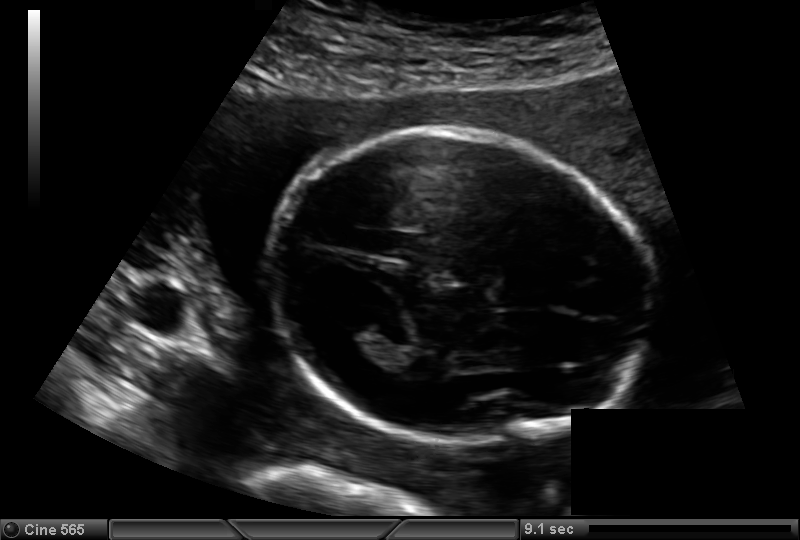
Measure the fetal head circumference shown in this ultrasound image. Image width: 113.5 mm.

Head circumference: 160.4 mm.